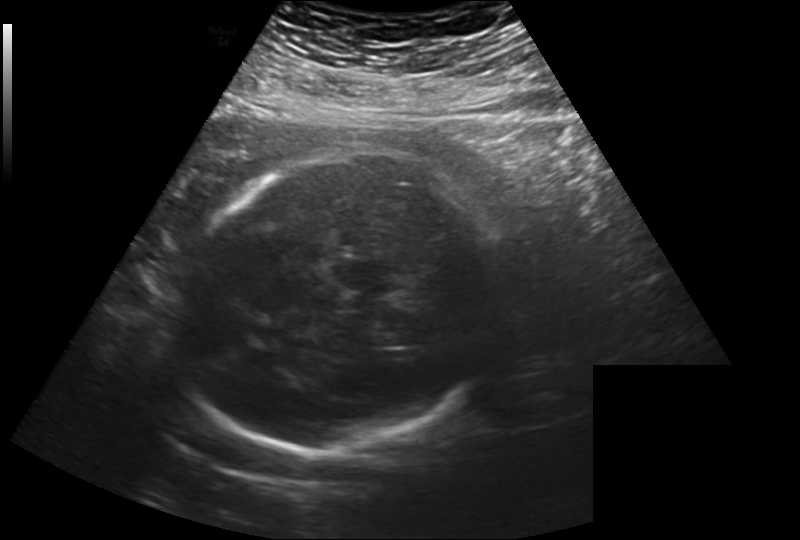
Fetal head ultrasound. Image width: 208.0 mm. Locate the fetal head and, if visible, the cavum septum pellucidum (CSP) and lateral ventricle (LV). Give bounding boxes as [x1,y1,x2,y2].

Head: [177,154,500,453]